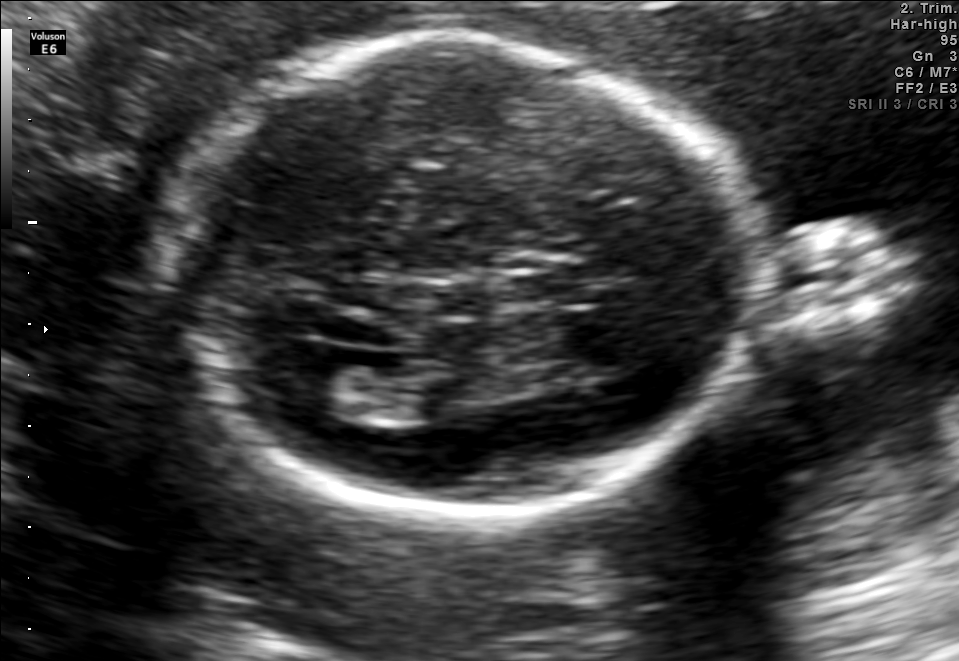
In this fetal brain, trans-ventricular plane, give the bounding box of the cavum septum pellucidum.

[509,261,590,305]